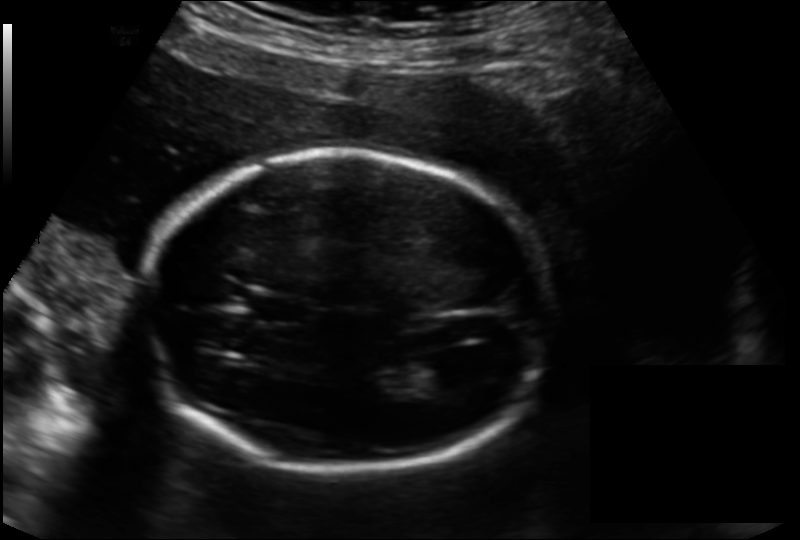
Fetal head ultrasound. Image width: 133.1 mm. Locate the lateral ventricle.

Lateral ventricle: [395,353,462,398]